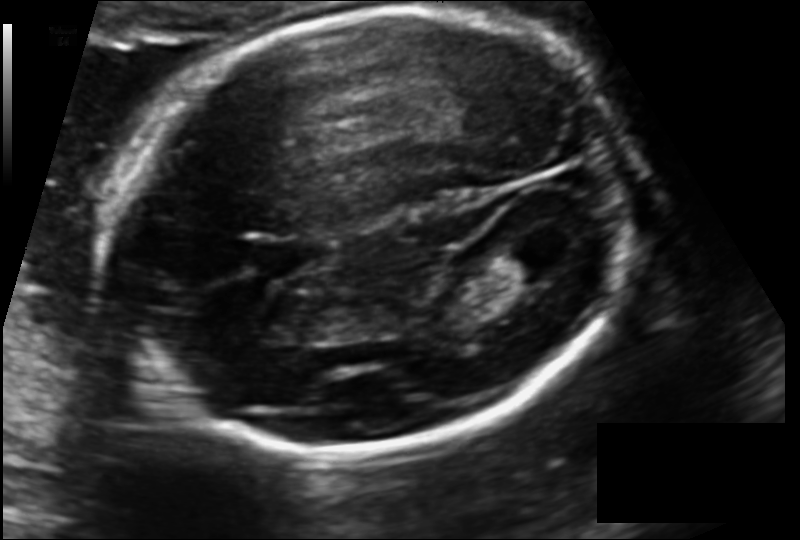
Fetal head ultrasound. Image width: 105.5 mm. Where is the cavum septum pellucidum?

CSP bounding box: [254,231,333,280]